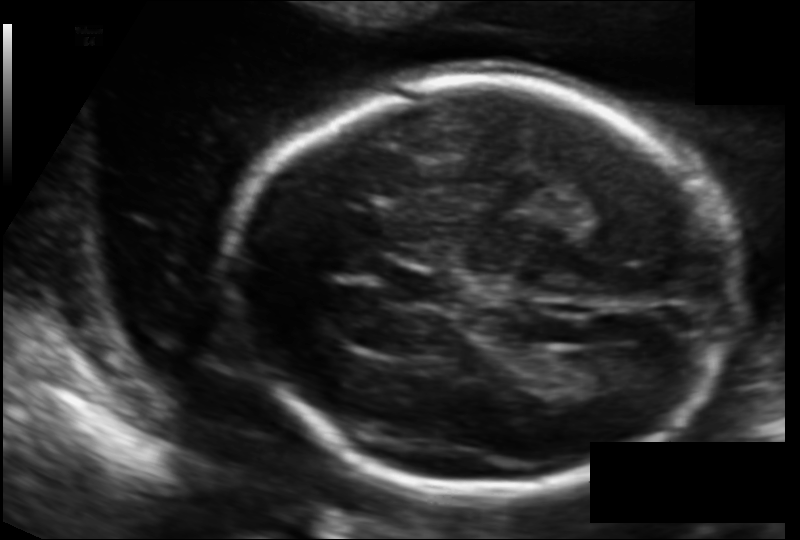
Fetal head ultrasound. Image width: 100.4 mm. Locate the fetal head.

Head: [225,78,737,494]